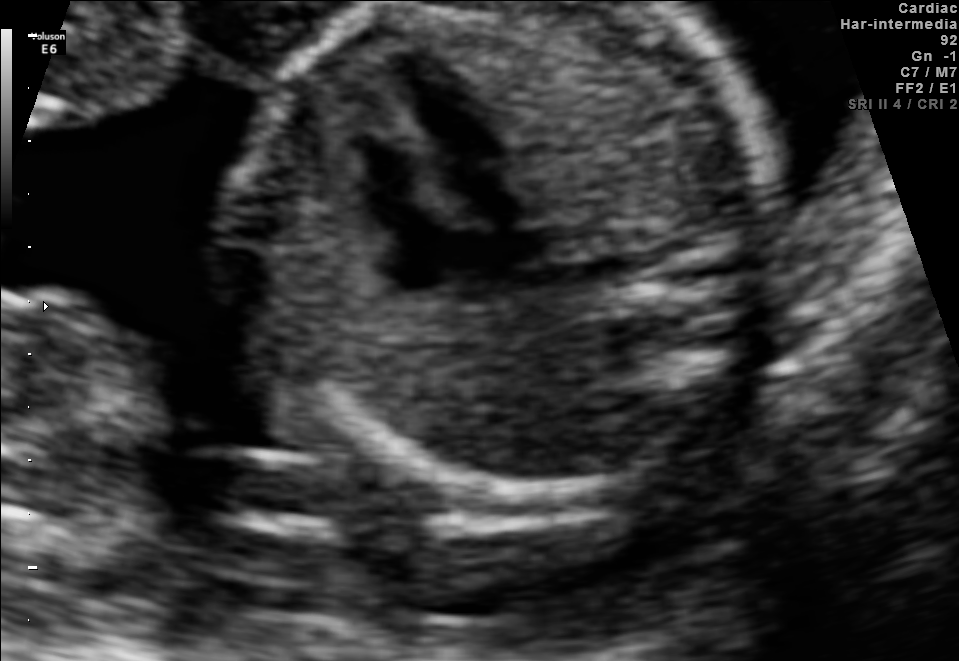
Which standard ultrasound plane is shown: fetal abdomen, fetal brain, fetal femur, fetal thorax, maternal cervix, or other? If it's fetal brain and one of the three standard brain planes (trans-thalamic, trans-cerebellum, trans-ventricular), name which.

Fetal thorax